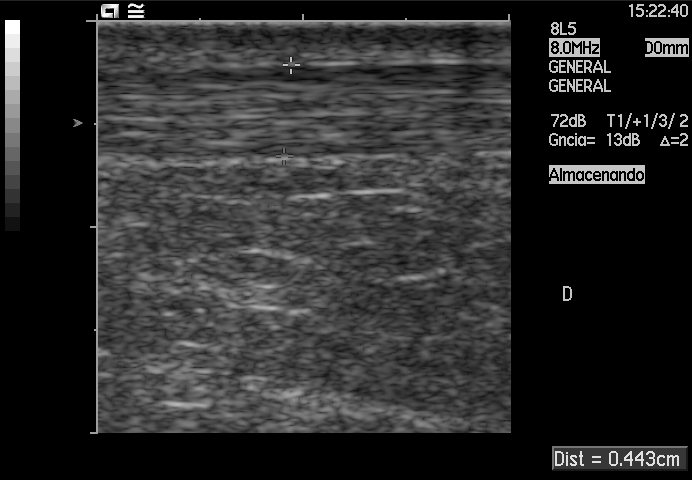
Identify the standard plane in this ultrasound image: fetal abdomen, fetal brain, fetal femur, fetal thorax, maternal cervix, or other. If it's fetal brain and one of the three standard brain planes (trans-thalamic, trans-cerebellum, trans-ventricular), name which.

Other